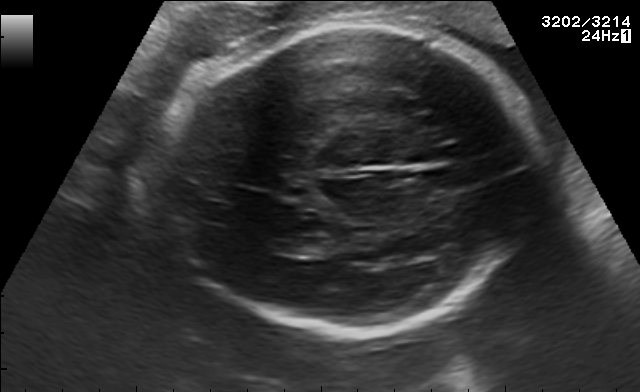
Fetal brain, trans-thalamic plane. Locate the fetal head and, if visible, the cavum septum pellucidum (CSP) and lateral ventricle (LV). Give bounding boxes as [x1,y1,x2,y2].

Head: [157,23,535,337]
Lateral ventricle: [277,236,331,256]